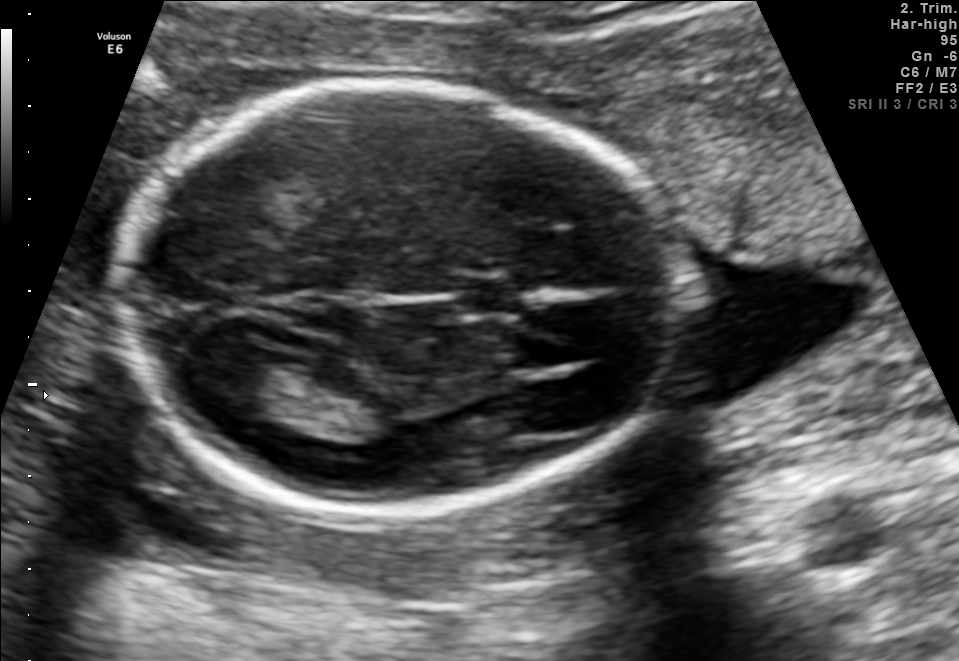
Fetal brain, trans-thalamic plane. Where is the lateral ventricle?

Lateral ventricle bounding box: [208,363,308,416]